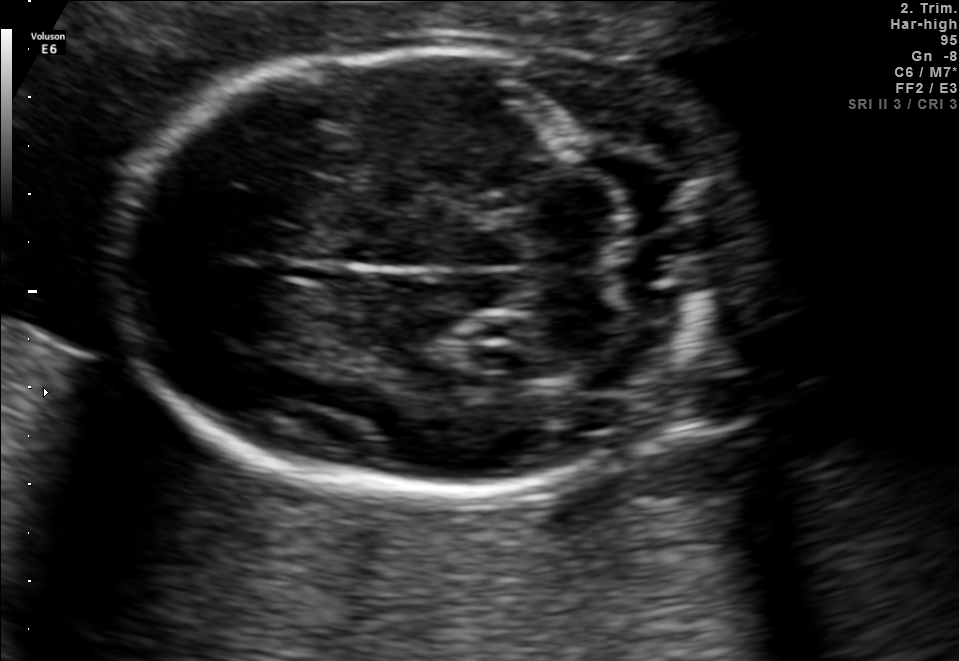
Fetal brain, trans-cerebellum plane. Give [x1,y1,x2,y2] bounding boxes for each visible structure among: fetal head, CSP, LV.

Head: [111,50,752,491]